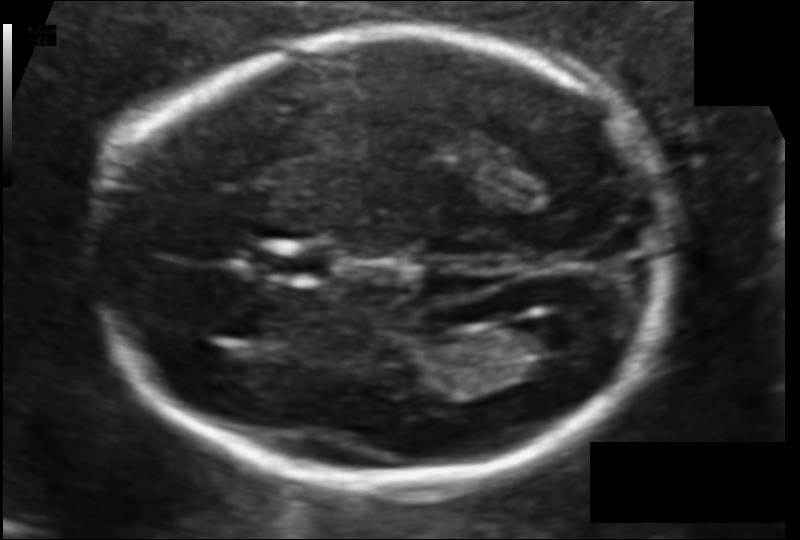
Fetal head ultrasound. Image width: 85.0 mm. Where is the lateral ventricle?

Lateral ventricle bounding box: [496,307,600,383]